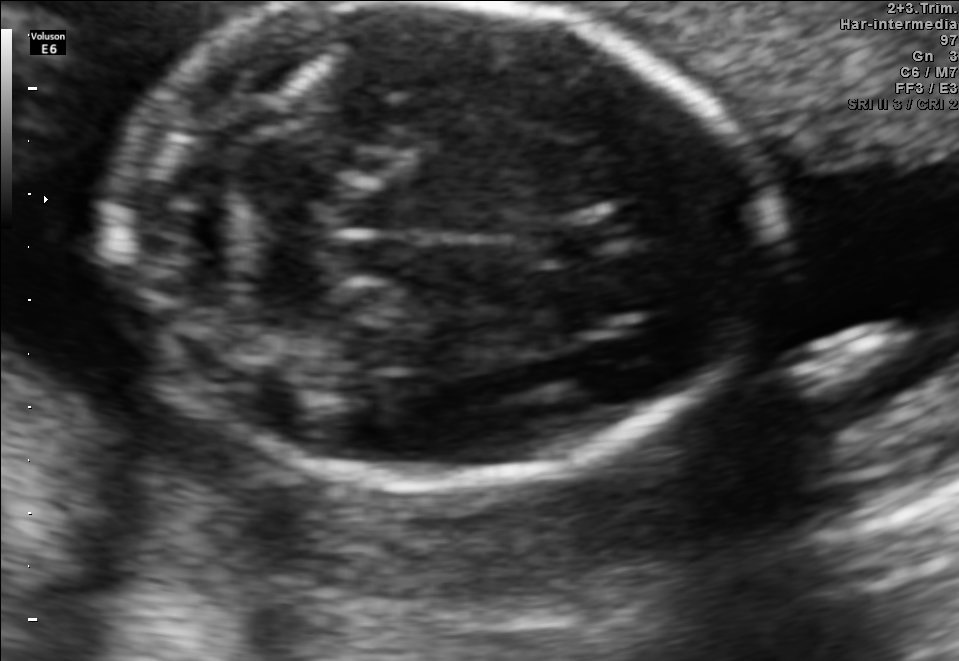
Fetal brain, trans-cerebellum plane. Where is the cavum septum pellucidum?

CSP bounding box: [529,203,626,269]